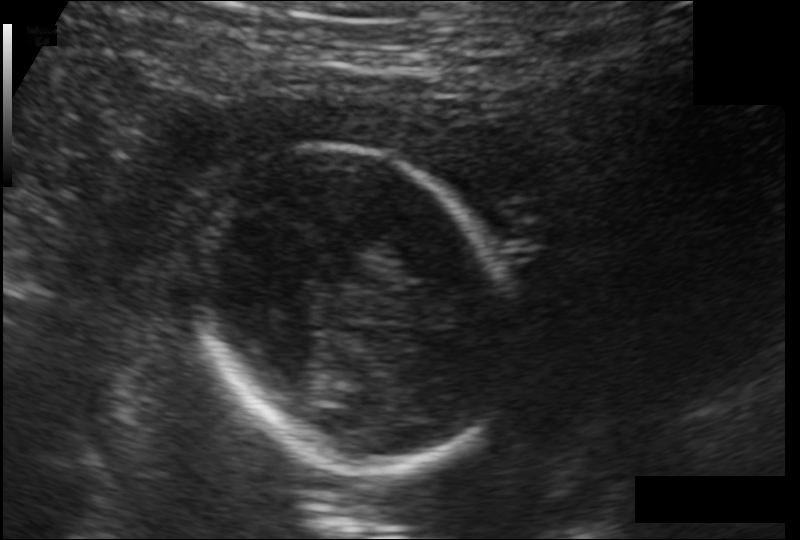
Estimate the fetal head circumference from this 2D ultrasound.

Head circumference: 146.2 mm (image width 116.5 mm).